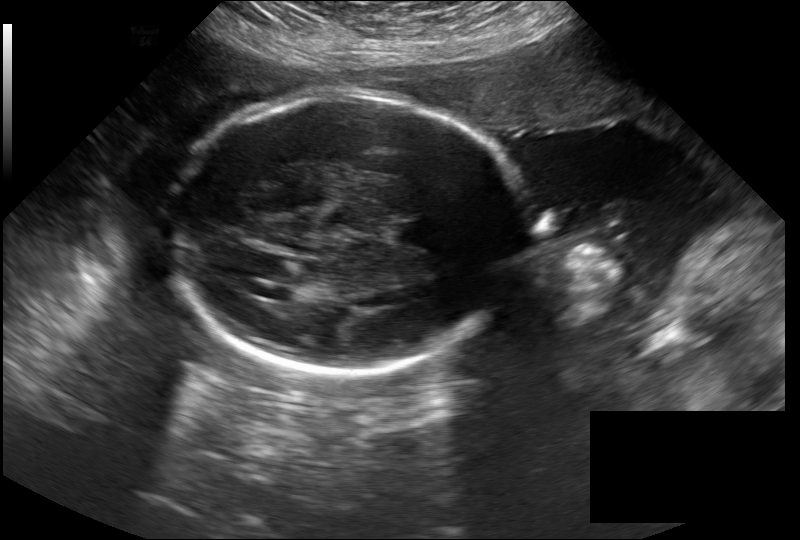
What is the fetal head circumference? Image width is 223.0 mm.

288.0 mm